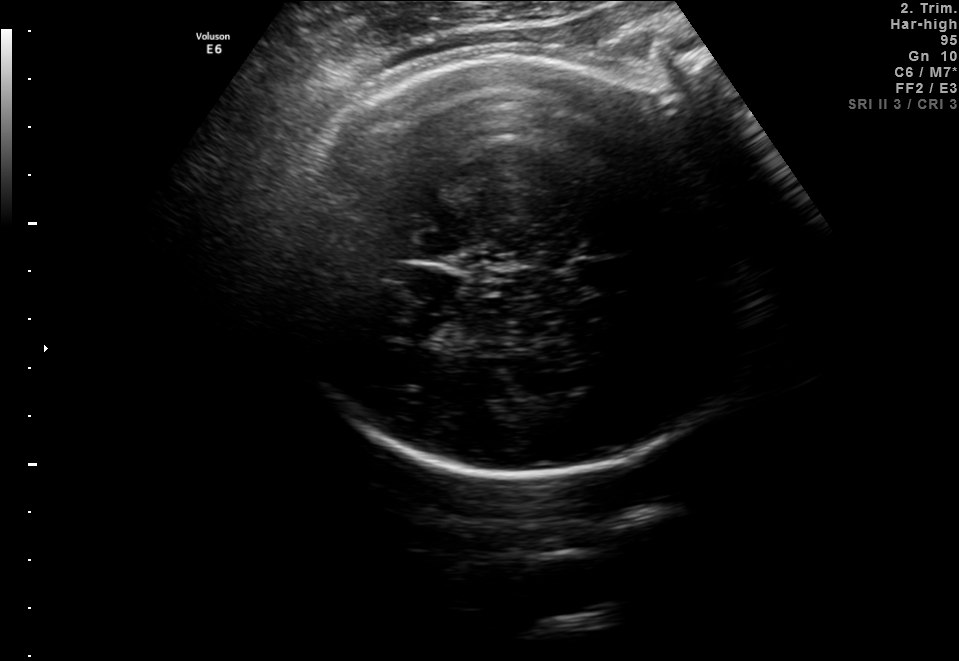
Fetal brain, trans-thalamic plane. Locate the fetal head and, if visible, the cavum septum pellucidum (CSP) and lateral ventricle (LV). Give bounding boxes as [x1,y1,x2,y2].

Head: [277,56,758,473]